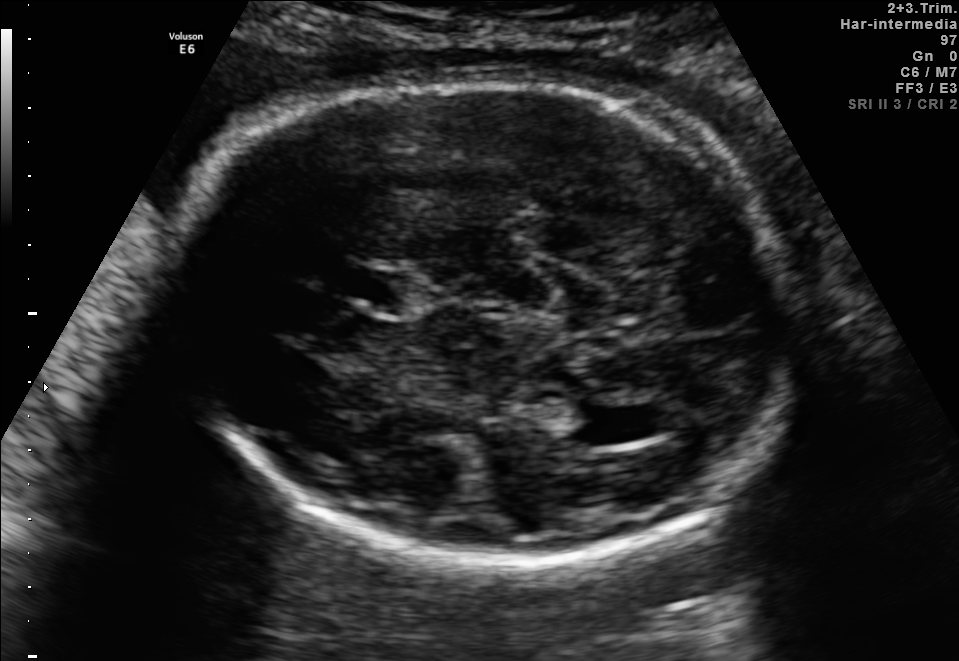
Fetal brain, trans-ventricular plane. Give [x1,y1,x2,y2] bounding boxes for each visible structure among: fetal head, CSP, LV.

Head: [159,71,814,570]
CSP: [350,267,405,307]
Lateral ventricle: [546,402,625,446]